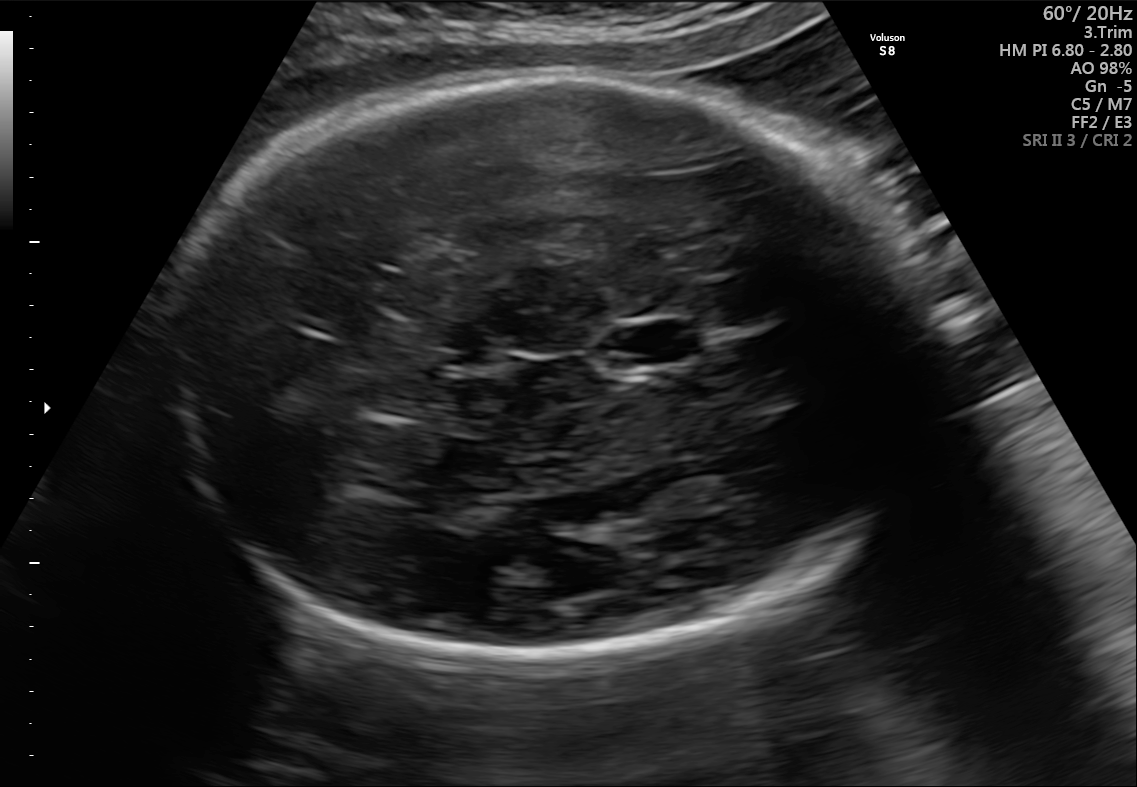
Fetal brain, trans-thalamic plane. Where is the fetal head?

Head bounding box: [155,74,944,663]